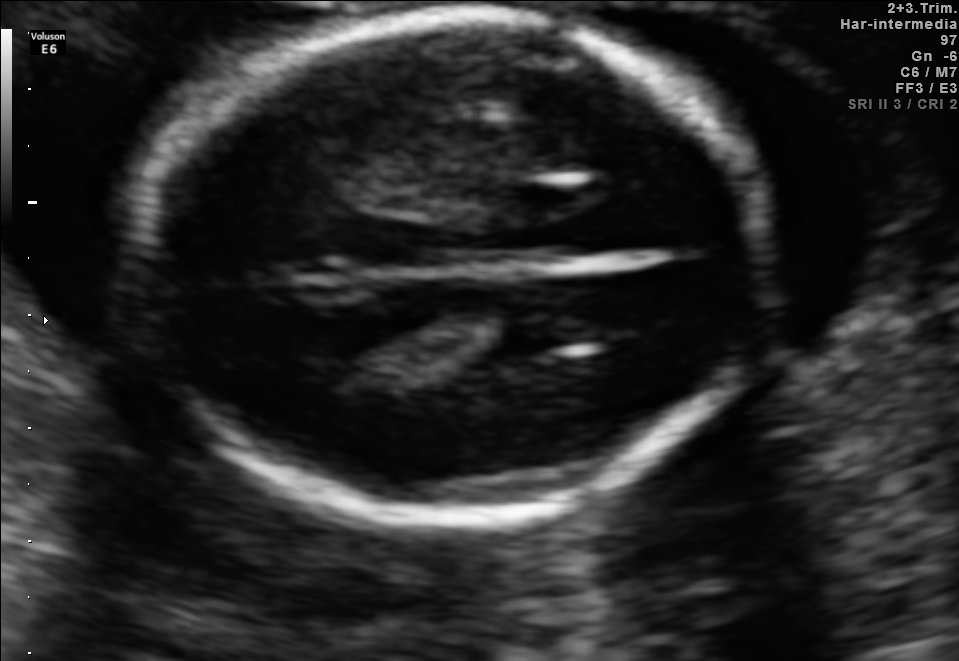
In this fetal brain, trans-thalamic plane, give bounding boxes for the head outline, cavum septum pellucidum (CSP), and lateral ventricle (LV), where visible.

Head: [139,16,768,519]